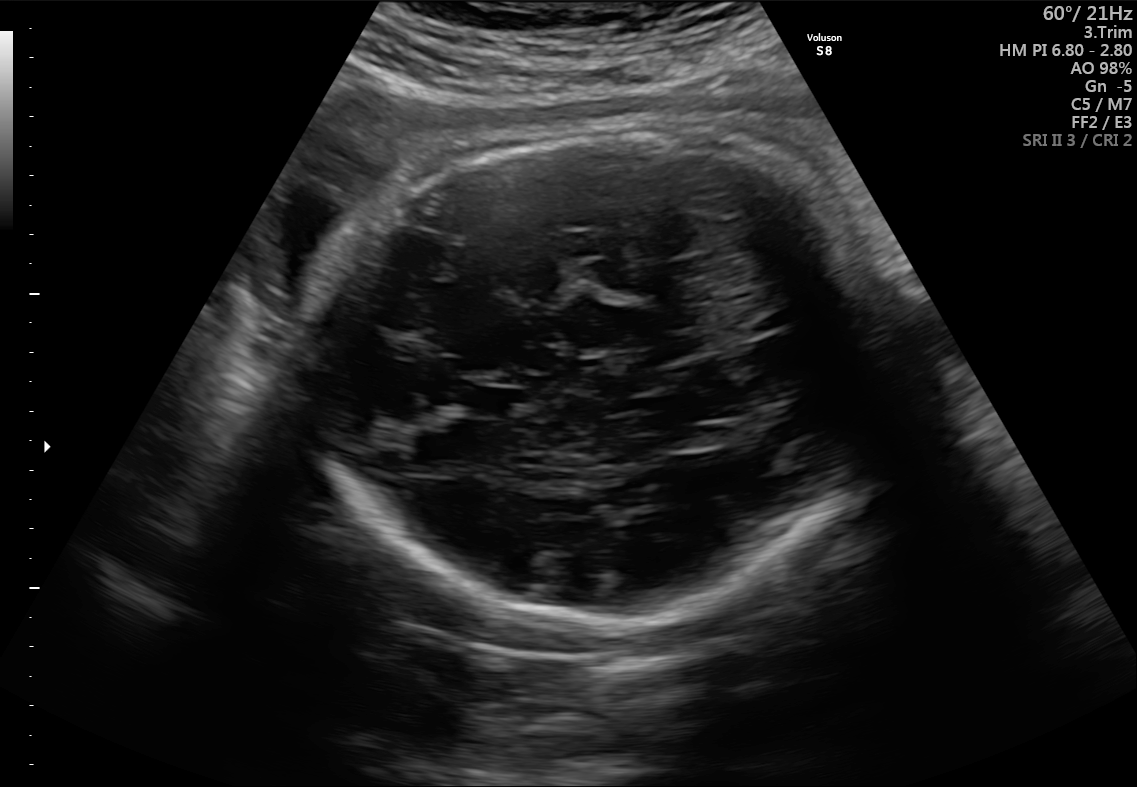
In this fetal brain, trans-thalamic plane, give the bounding box of the lateral ventricle.

[670,421,734,452]